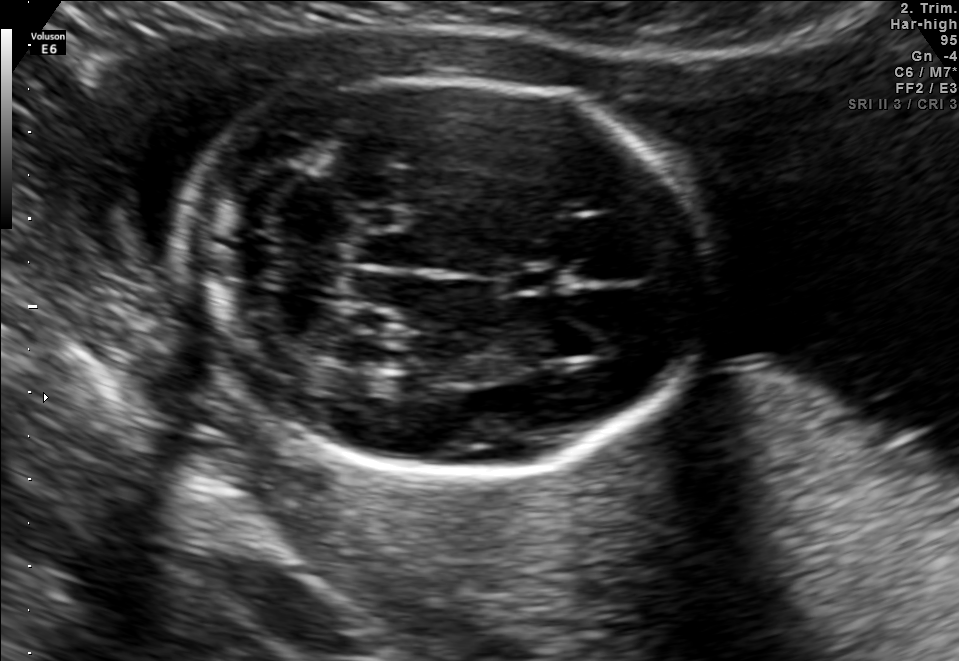
Fetal brain, trans-cerebellum plane. Where is the cavum septum pellucidum?

CSP bounding box: [497,265,557,295]